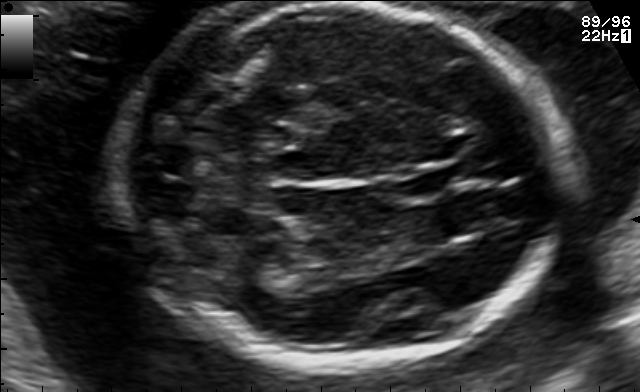
In this fetal brain, trans-thalamic plane, give bounding boxes for the head outline, cavum septum pellucidum (CSP), and lateral ventricle (LV), where visible.

Head: [115,2,558,365]